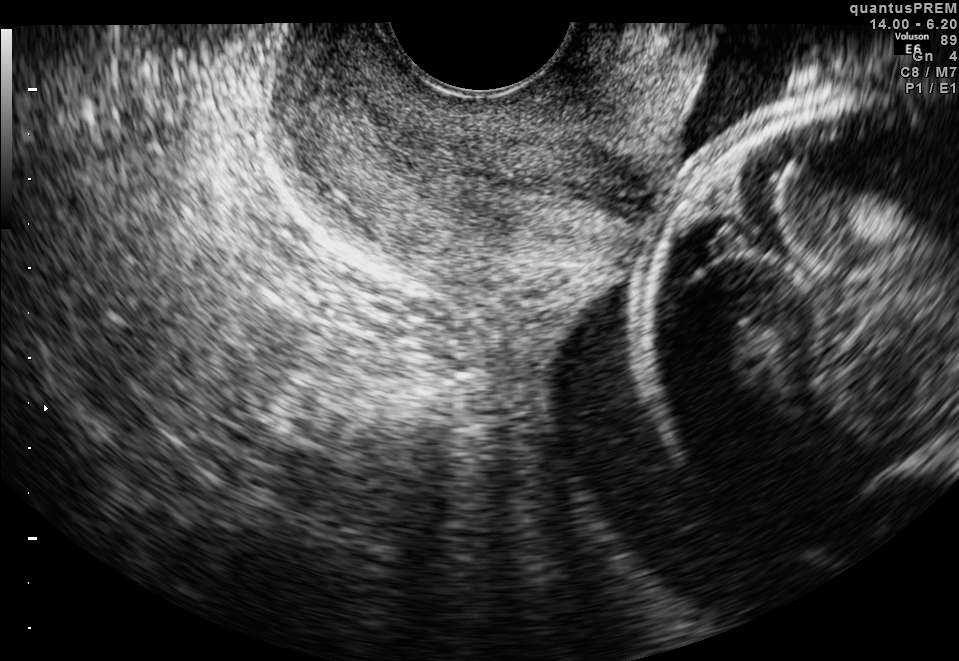
Classify this ultrasound image as one of these — fetal abdomen, fetal brain, fetal femur, fetal thorax, maternal cervix, or other. If it's fetal brain and one of the three standard brain planes (trans-thalamic, trans-cerebellum, trans-ventricular), name which.

Maternal cervix